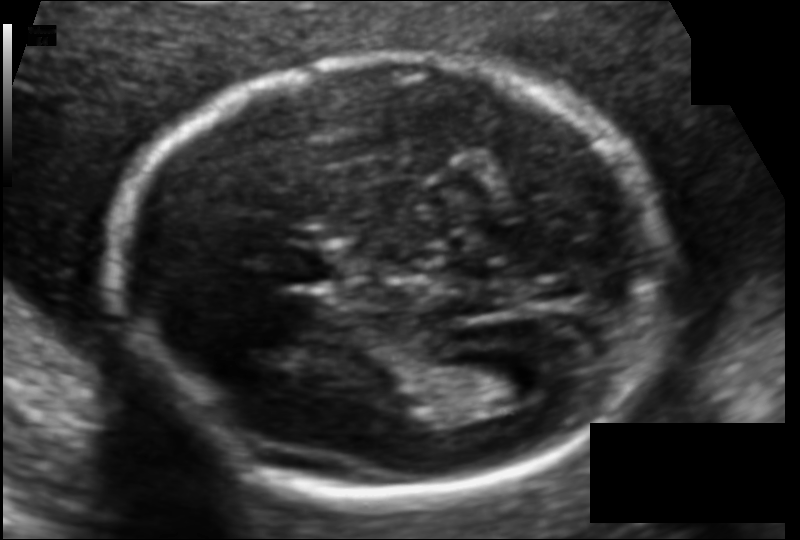
Fetal head ultrasound. Image width: 83.5 mm. Where is the cavum septum pellucidum?

CSP bounding box: [270,245,334,287]